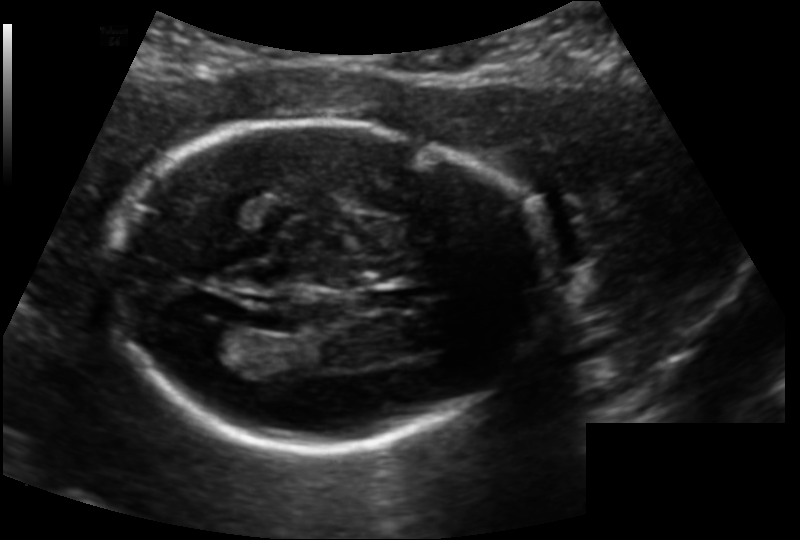
In this fetal head ultrasound, give bounding boxes for the head outline, cavum septum pellucidum (CSP), and lateral ventricle (LV), where visible. Image width: 111.5 mm.

Head: [108,120,545,449]
CSP: [367,289,418,310]
Lateral ventricle: [184,318,242,358]